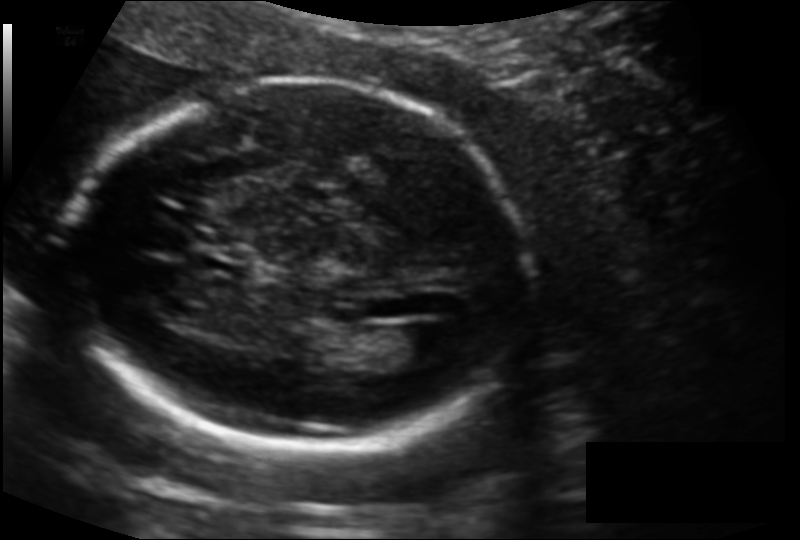
Estimate the fetal head circumference from this 2D ultrasound.

Head circumference: 168.7 mm (image width 101.6 mm).